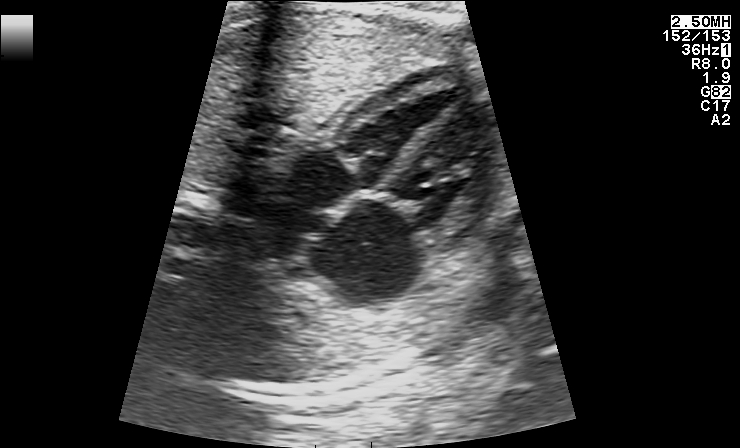
Classify this ultrasound image as one of these — fetal abdomen, fetal brain, fetal femur, fetal thorax, maternal cervix, or other. If it's fetal brain and one of the three standard brain planes (trans-thalamic, trans-cerebellum, trans-ventricular), name which.

Fetal thorax